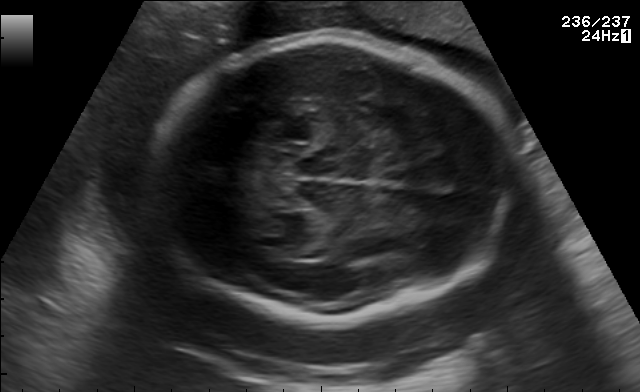
In this fetal brain, trans-thalamic plane, give the bounding box of the fetal head.

[154,35,498,317]